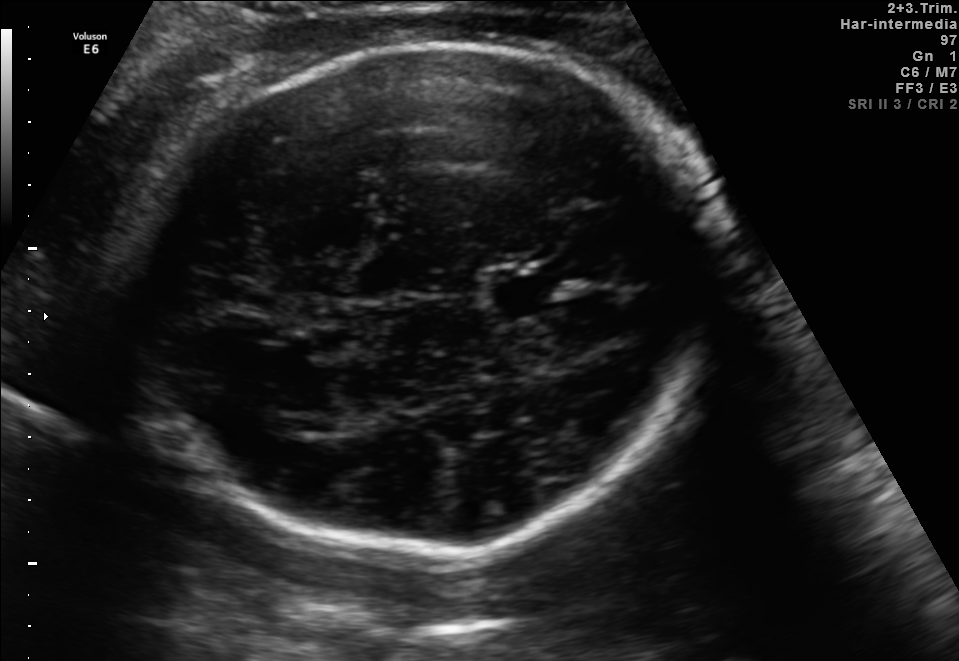
In this fetal brain, trans-thalamic plane, give the bounding box of the fetal head.

[122,46,715,555]